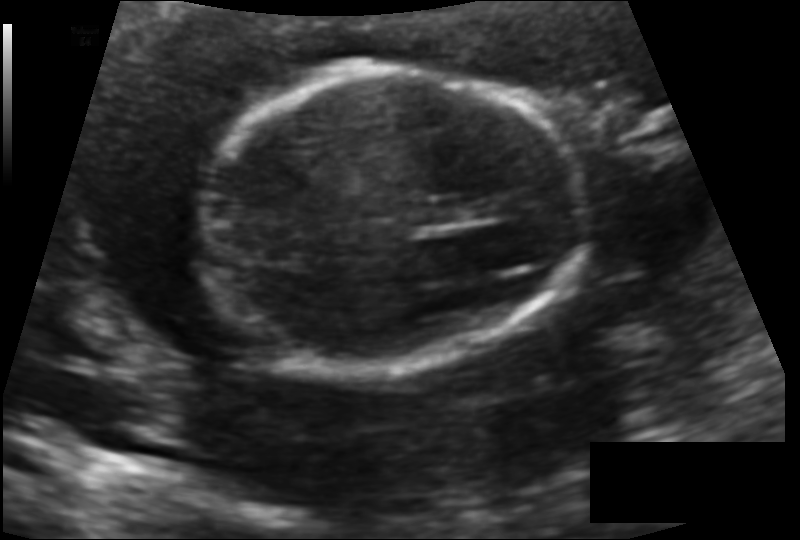
In this fetal head ultrasound, give bounding boxes for the head outline, cavum septum pellucidum (CSP), and lateral ventricle (LV), where visible. Image width: 90.0 mm.

Head: [207,71,580,364]